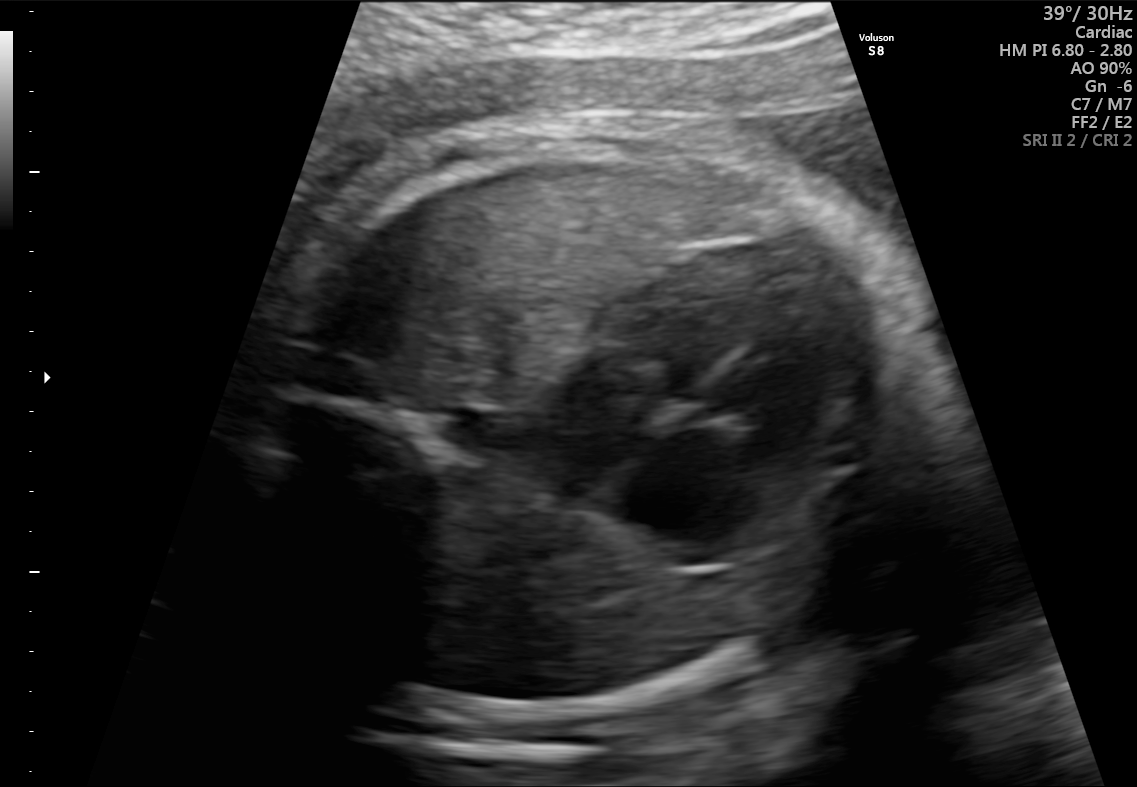
Identify the standard plane in this ultrasound image: fetal abdomen, fetal brain, fetal femur, fetal thorax, maternal cervix, or other. If it's fetal brain and one of the three standard brain planes (trans-thalamic, trans-cerebellum, trans-ventricular), name which.

Fetal thorax